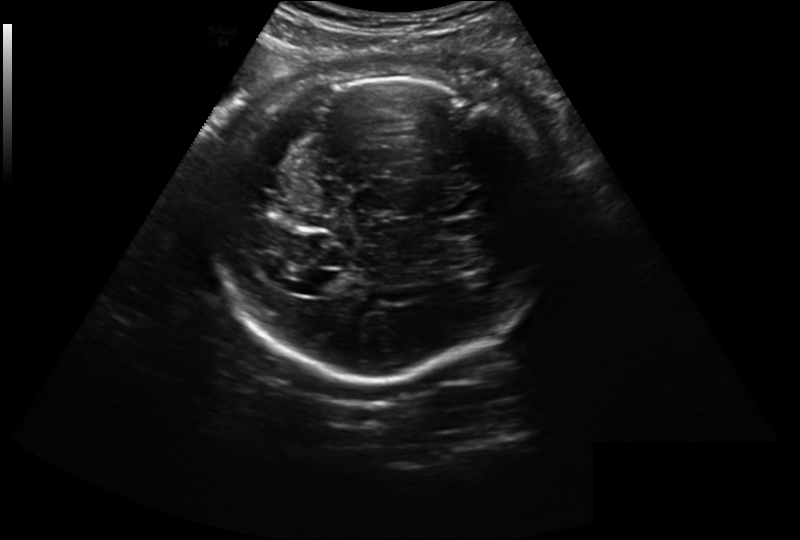
Fetal head ultrasound. Image width: 208.4 mm. Give [x1,y1,x2,y2] bounding boxes for each visible structure among: fetal head, CSP, LV.

Head: [219,74,546,381]
CSP: [441,219,477,237]
Lateral ventricle: [310,271,347,294]